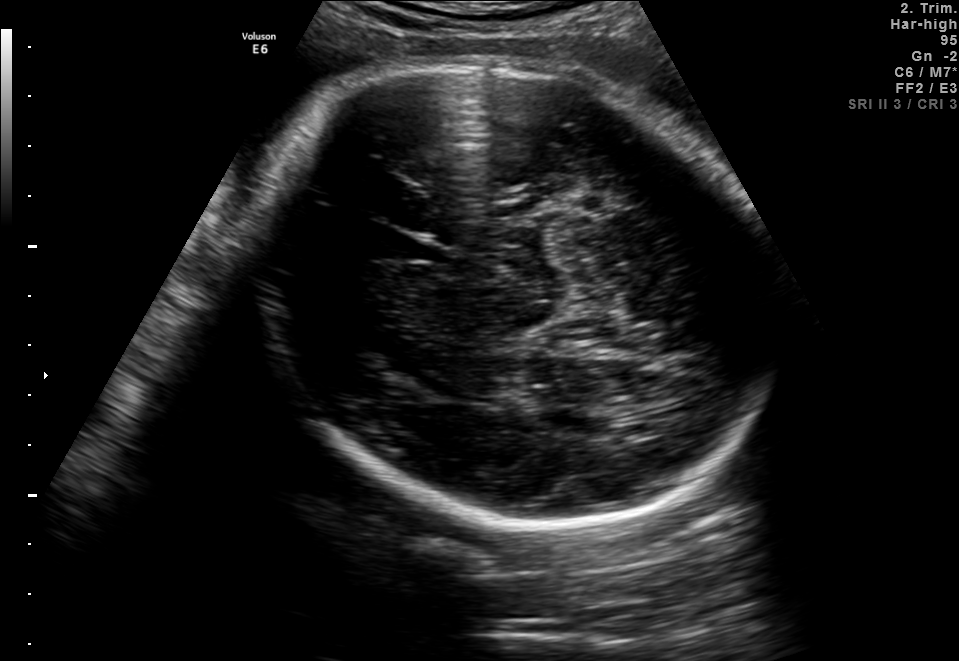
Which standard ultrasound plane is shown: fetal abdomen, fetal brain, fetal femur, fetal thorax, maternal cervix, or other? If it's fetal brain and one of the three standard brain planes (trans-thalamic, trans-cerebellum, trans-ventricular), name which.

Fetal brain (trans-thalamic plane)